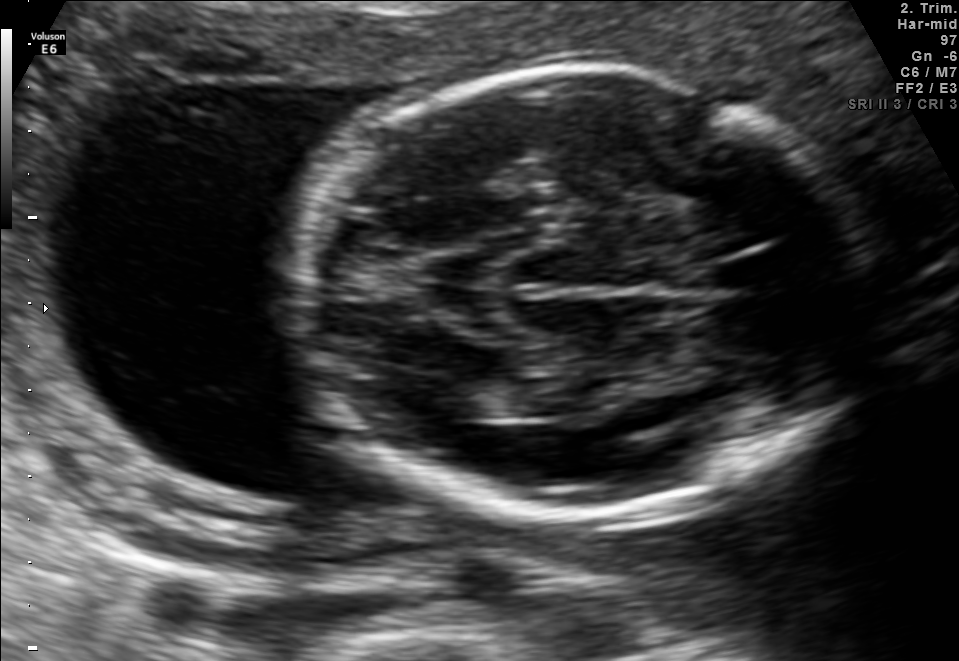
In this fetal brain, trans-thalamic plane, give bounding boxes for the head outline, cavum septum pellucidum (CSP), and lateral ventricle (LV), where visible.

Head: [298,69,867,516]
Lateral ventricle: [424,375,520,424]